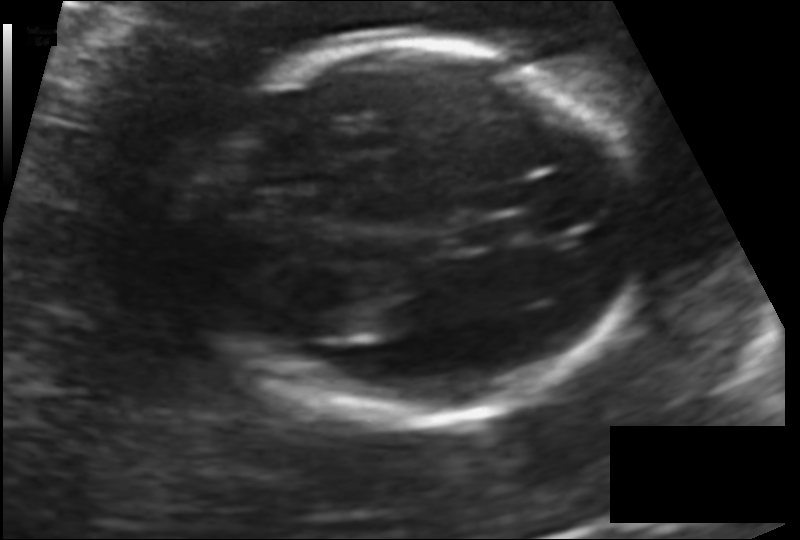
In this fetal head ultrasound, give the bounding box of the cavum septum pellucidum. Image width: 104.5 mm.

[456,212,525,255]